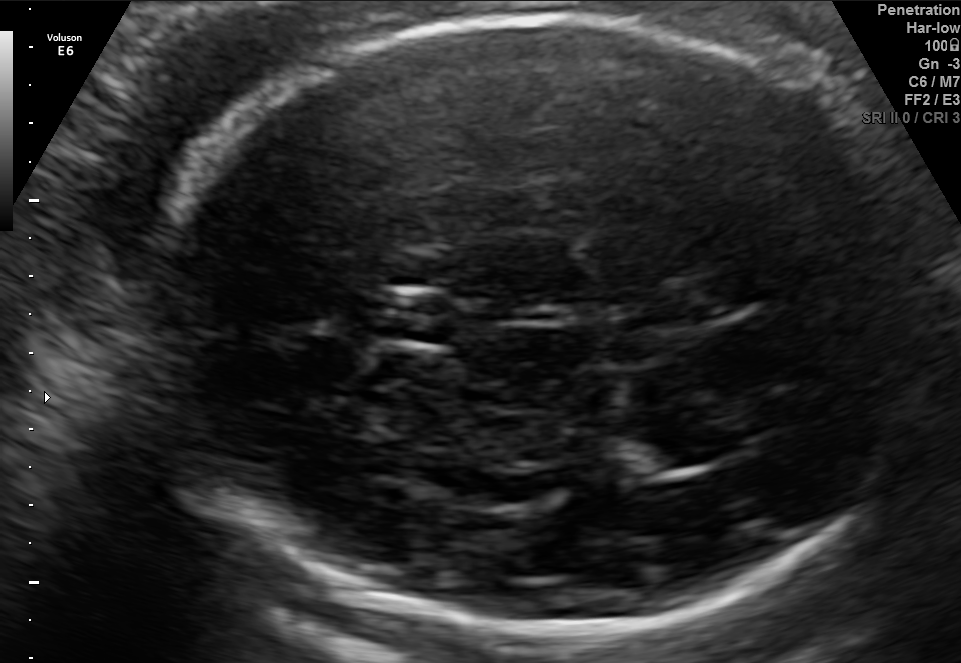
In this fetal brain, trans-thalamic plane, give the bounding box of the fetal head.

[137,20,940,631]